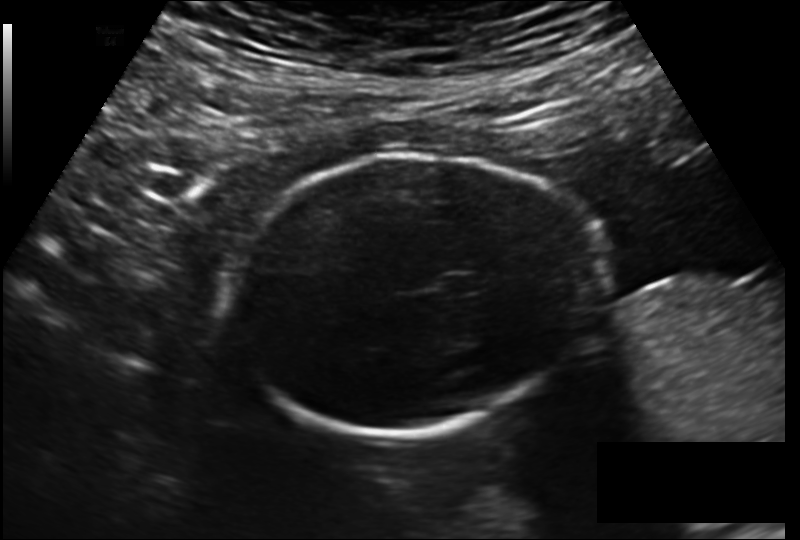
Fetal head ultrasound. Image width: 142.1 mm. Where is the fetal head?

Head bounding box: [237,151,596,438]